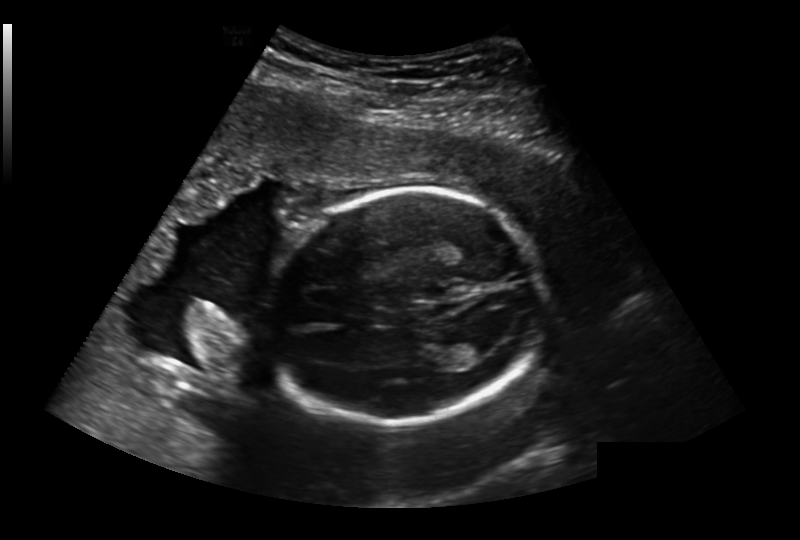
Fetal head ultrasound. Image width: 188.7 mm. Locate the fetal head.

Head: [264,190,541,425]